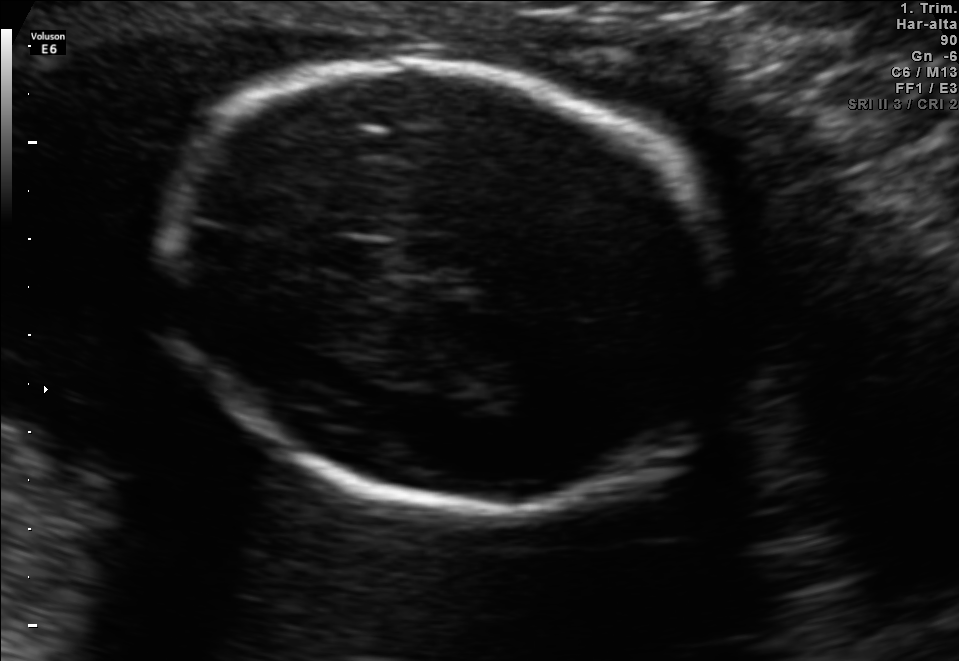
In this fetal brain, trans-thalamic plane, give the bounding box of the fetal head.

[164,60,727,515]